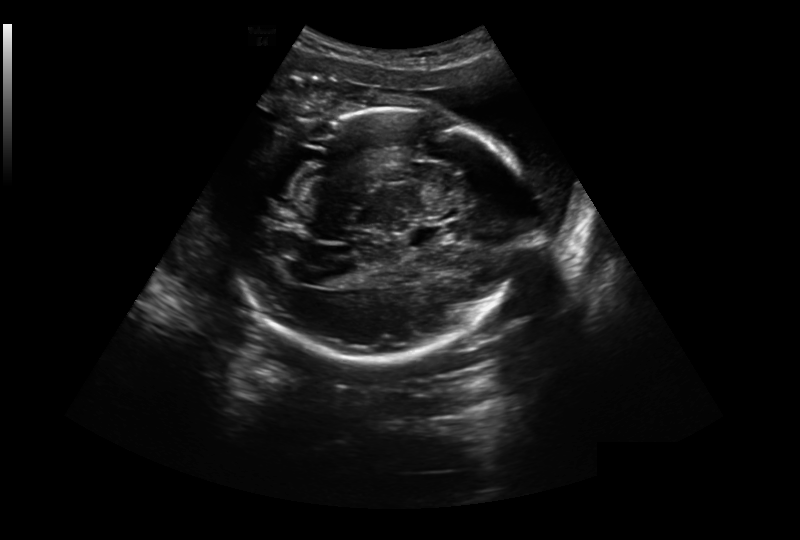
Fetal head ultrasound. Image width: 243.0 mm. Where is the cavum septum pellucidum?

CSP bounding box: [405,222,445,249]